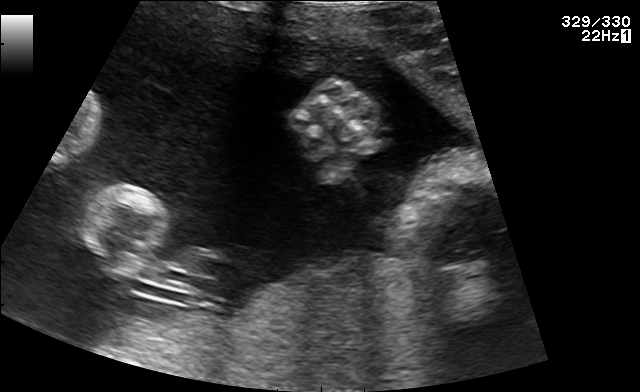
Identify the standard plane in this ultrasound image: fetal abdomen, fetal brain, fetal femur, fetal thorax, maternal cervix, or other. If it's fetal brain and one of the three standard brain planes (trans-thalamic, trans-cerebellum, trans-ventricular), name which.

Other